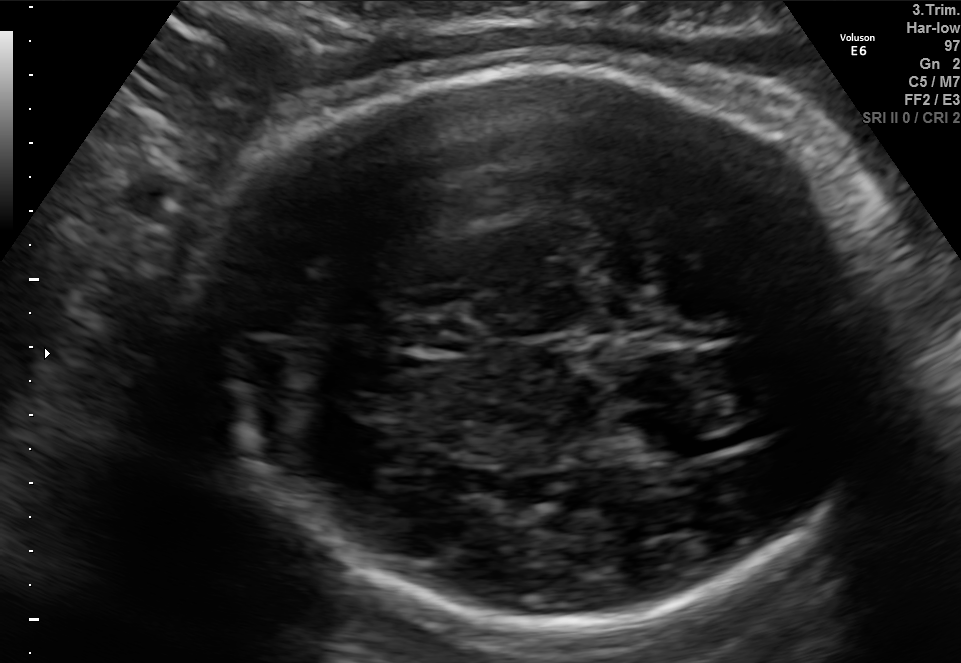
Fetal brain, trans-thalamic plane. Where is the fetal head?

Head bounding box: [202,62,883,627]